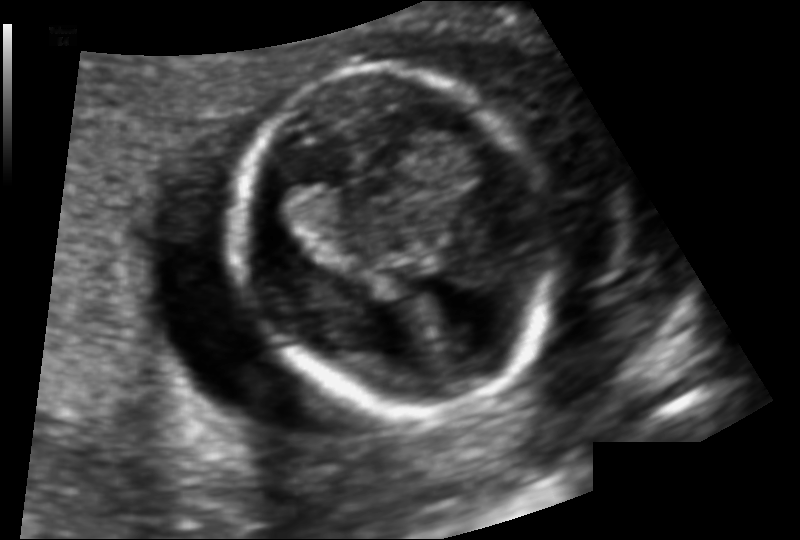
From this fetal ultrasound, estimate the head circumference (image width 85.7 mm).

Head circumference: 116.6 mm.